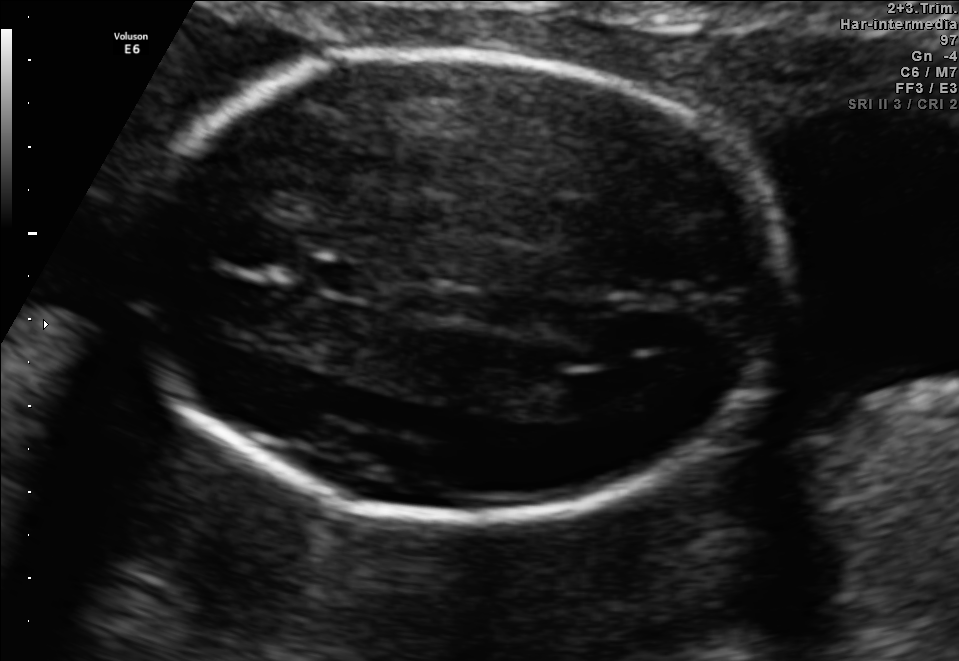
In this fetal brain, trans-ventricular plane, give the bounding box of the fetal head.

[118,46,805,531]